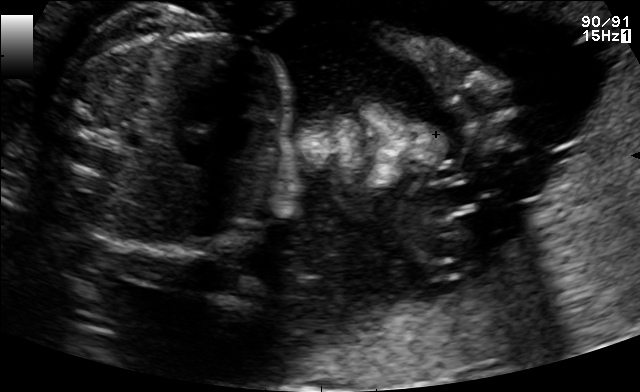
This is a 2D ultrasound frame. Does it show fetal abdomen, fetal brain, fetal femur, fetal thorax, maternal cervix, or other? If it's fetal brain and one of the three standard brain planes (trans-thalamic, trans-cerebellum, trans-ventricular), name which.

Other